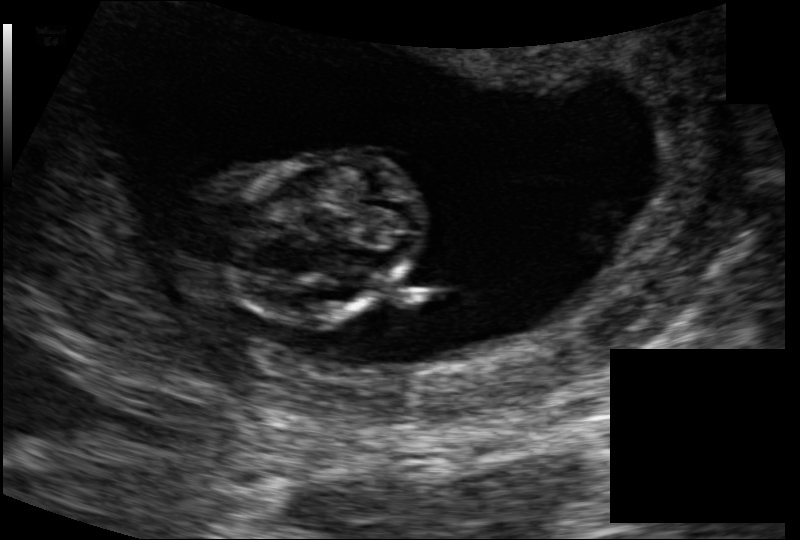
In this fetal head ultrasound, give bounding boxes for the head outline, cavum septum pellucidum (CSP), and lateral ventricle (LV), where visible. Image width: 92.7 mm.

Head: [221,148,425,325]